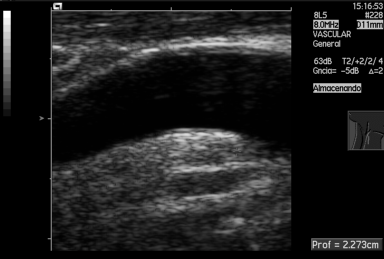
Which standard ultrasound plane is shown: fetal abdomen, fetal brain, fetal femur, fetal thorax, maternal cervix, or other? If it's fetal brain and one of the three standard brain planes (trans-thalamic, trans-cerebellum, trans-ventricular), name which.

Other